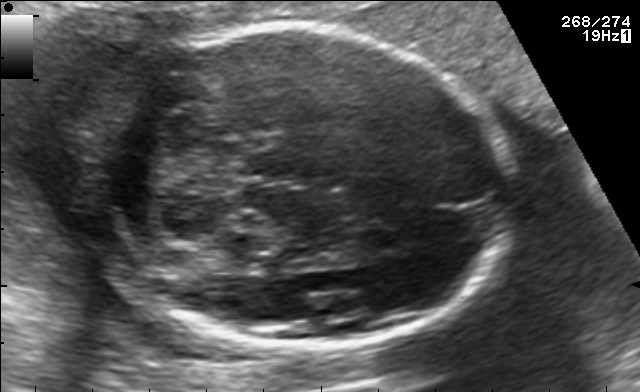
In this fetal brain, trans-cerebellum plane, give the bounding box of the fetal head.

[91,26,511,348]